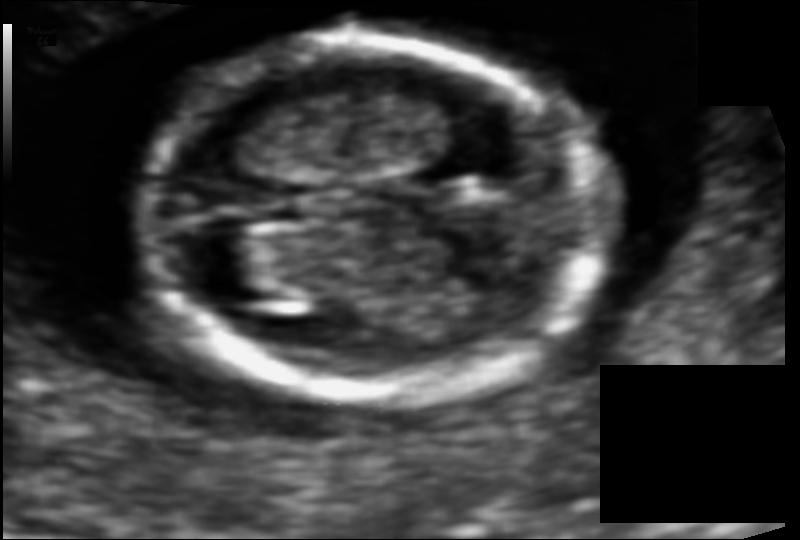
In this fetal head ultrasound, give the bounding box of the fetal head. Image width: 59.6 mm.

[139,43,604,397]